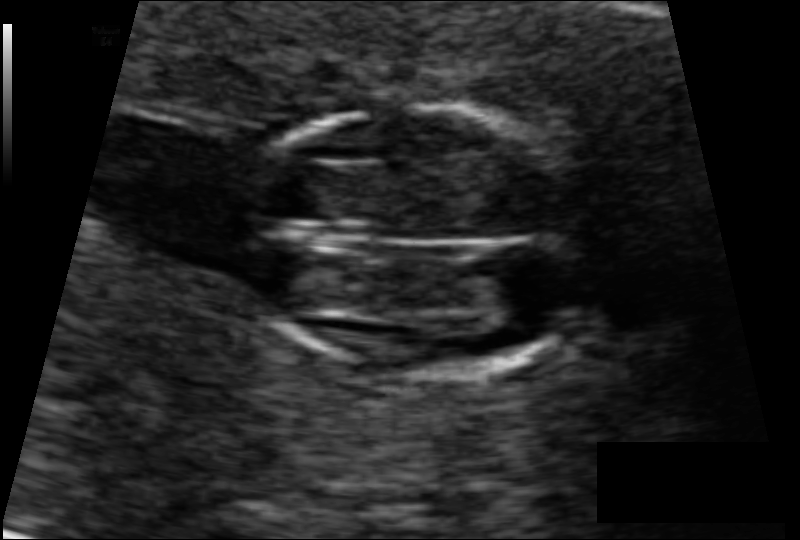
Fetal head ultrasound. Image width: 60.3 mm. Where is the fetal head?

Head bounding box: [239,108,582,375]